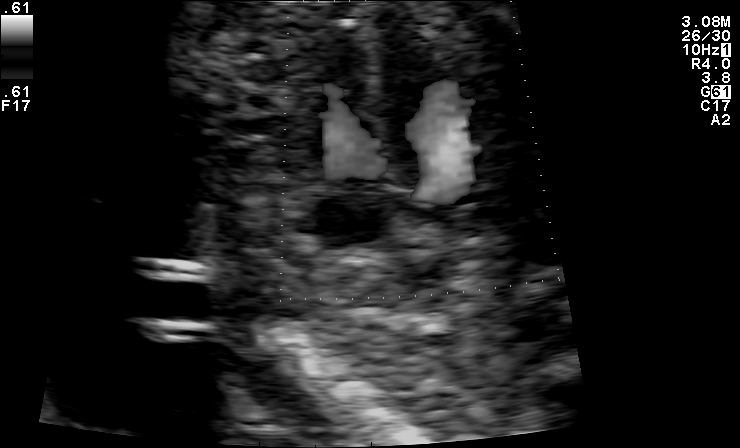
This is a 2D ultrasound frame. Does it show fetal abdomen, fetal brain, fetal femur, fetal thorax, maternal cervix, or other? If it's fetal brain and one of the three standard brain planes (trans-thalamic, trans-cerebellum, trans-ventricular), name which.

Other